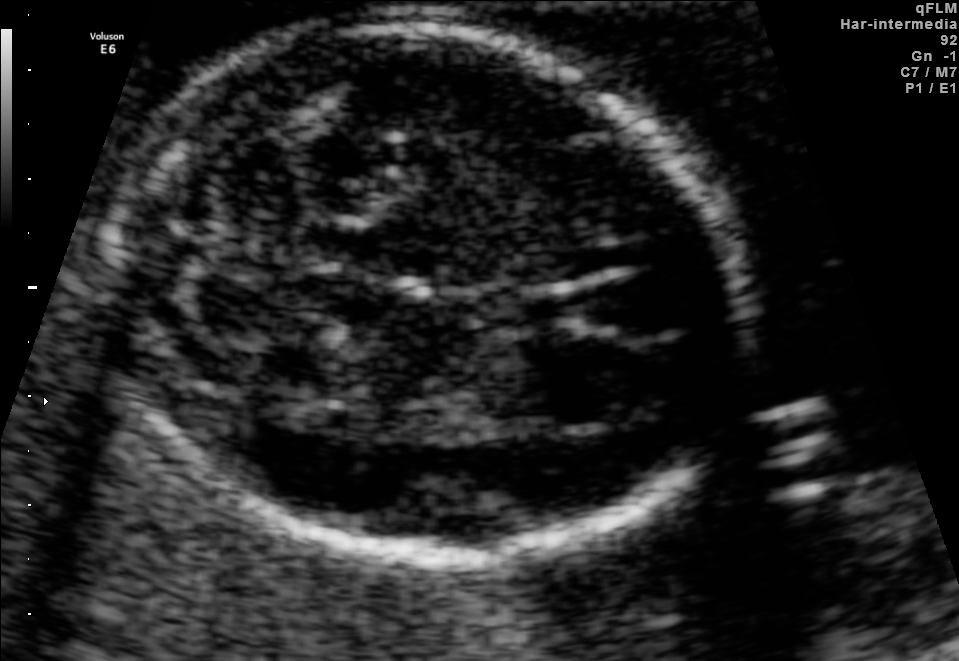
In this fetal brain, trans-cerebellum plane, give bounding boxes for the head outline, cavum septum pellucidum (CSP), and lateral ventricle (LV), where visible.

Head: [119,27,740,554]